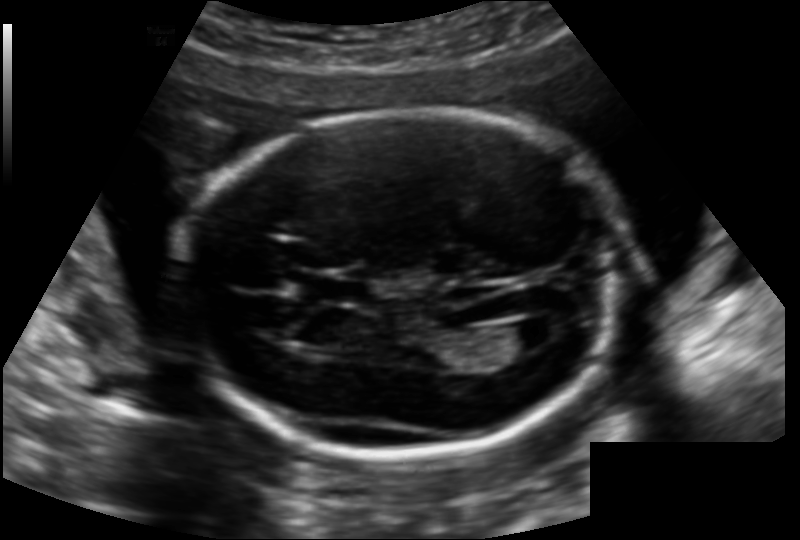
Estimate the fetal head circumference from this 2D ultrasound.

Head circumference: 182.5 mm (image width 113.4 mm).